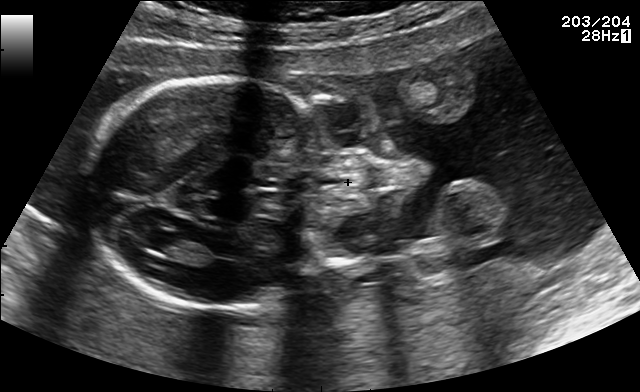
Classify this ultrasound image as one of these — fetal abdomen, fetal brain, fetal femur, fetal thorax, maternal cervix, or other. If it's fetal brain and one of the three standard brain planes (trans-thalamic, trans-cerebellum, trans-ventricular), name which.

Other